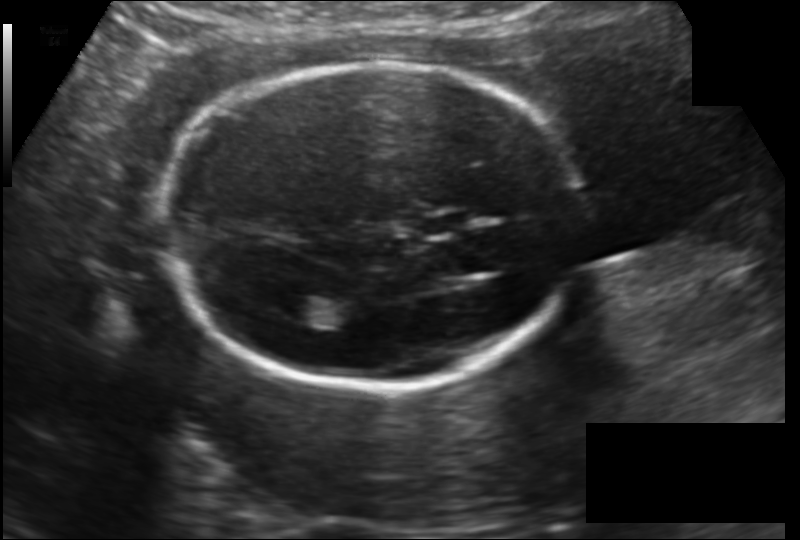
In this fetal head ultrasound, give the bounding box of the cavum septum pellucidum. Image width: 118.1 mm.

[413,206,475,243]